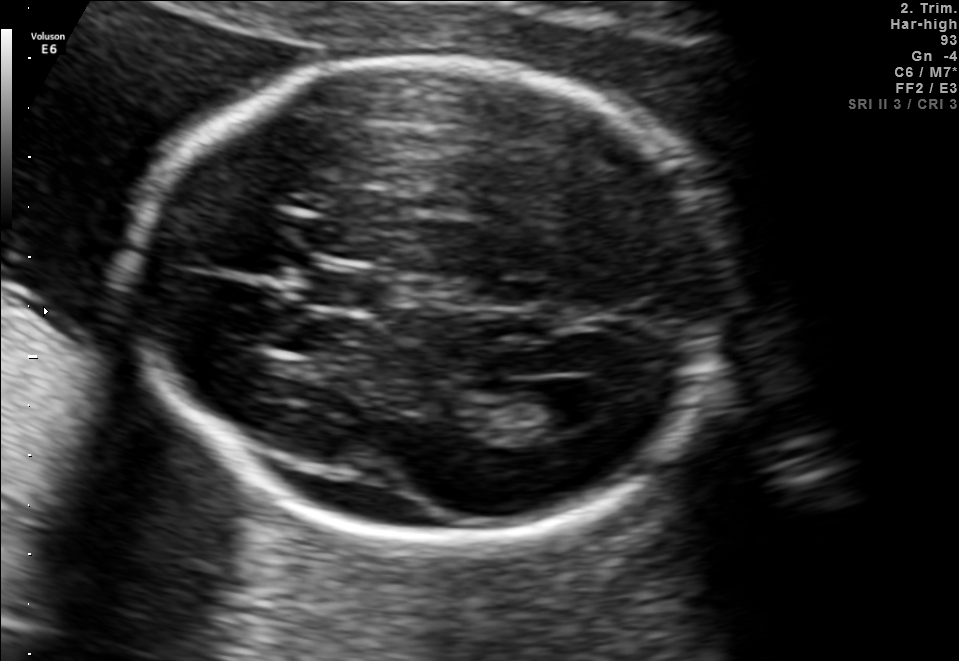
Fetal brain, trans-ventricular plane. Locate the fetal head and, if visible, the cavum septum pellucidum (CSP) and lateral ventricle (LV). Give bounding boxes as [x1,y1,x2,y2].

Head: [122,50,739,553]
CSP: [299,267,377,311]
Lateral ventricle: [542,376,621,430]